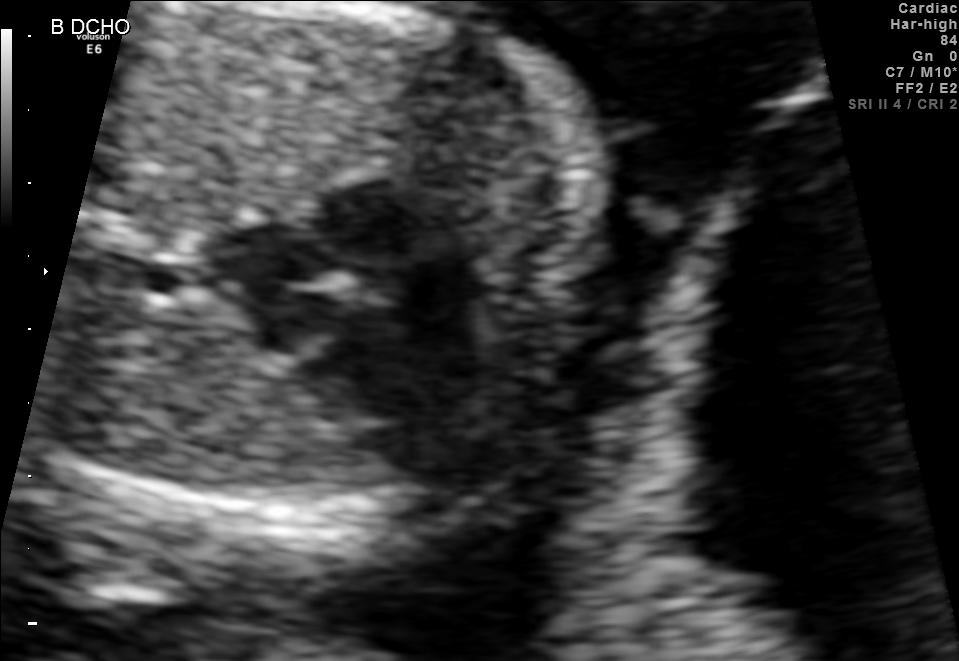
Which standard ultrasound plane is shown: fetal abdomen, fetal brain, fetal femur, fetal thorax, maternal cervix, or other? If it's fetal brain and one of the three standard brain planes (trans-thalamic, trans-cerebellum, trans-ventricular), name which.

Fetal thorax